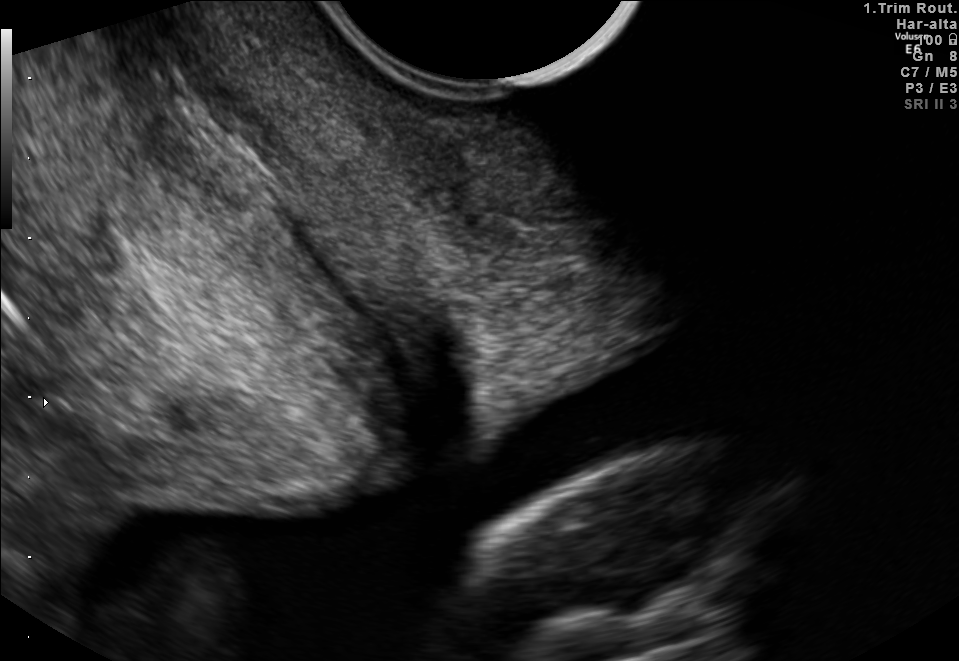
This is a 2D ultrasound frame. Does it show fetal abdomen, fetal brain, fetal femur, fetal thorax, maternal cervix, or other? If it's fetal brain and one of the three standard brain planes (trans-thalamic, trans-cerebellum, trans-ventricular), name which.

Maternal cervix